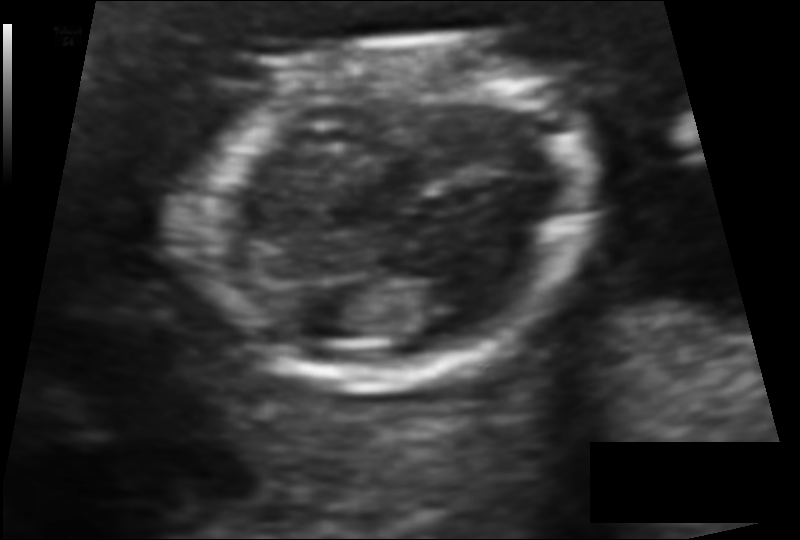
Fetal head ultrasound. Image width: 72.9 mm. Locate the fetal head.

Head: [203,40,591,389]